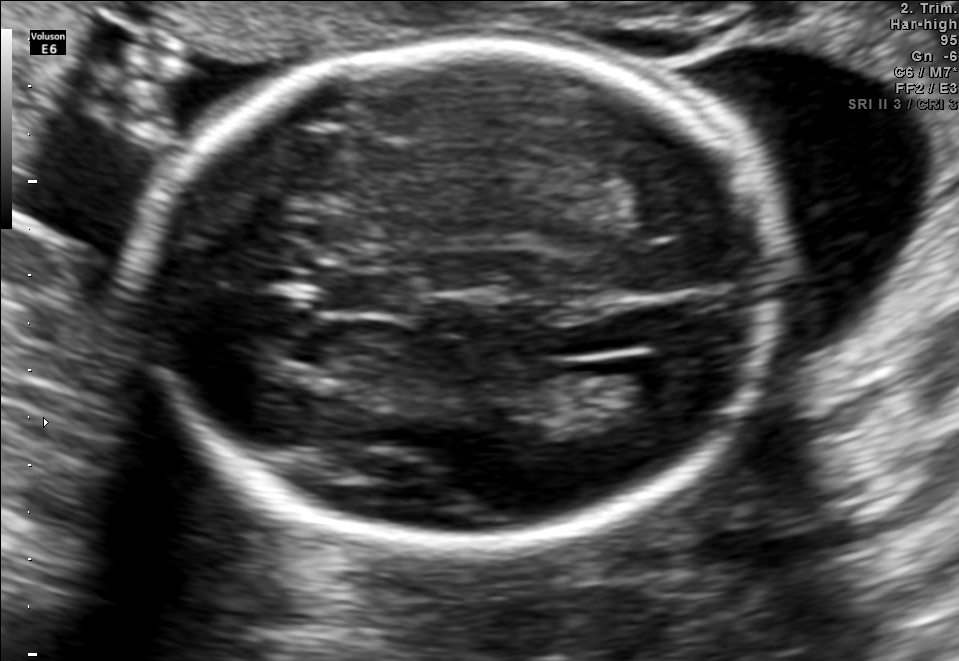
Fetal brain, trans-ventricular plane. Where is the lateral ventricle?

Lateral ventricle bounding box: [618,355,708,414]